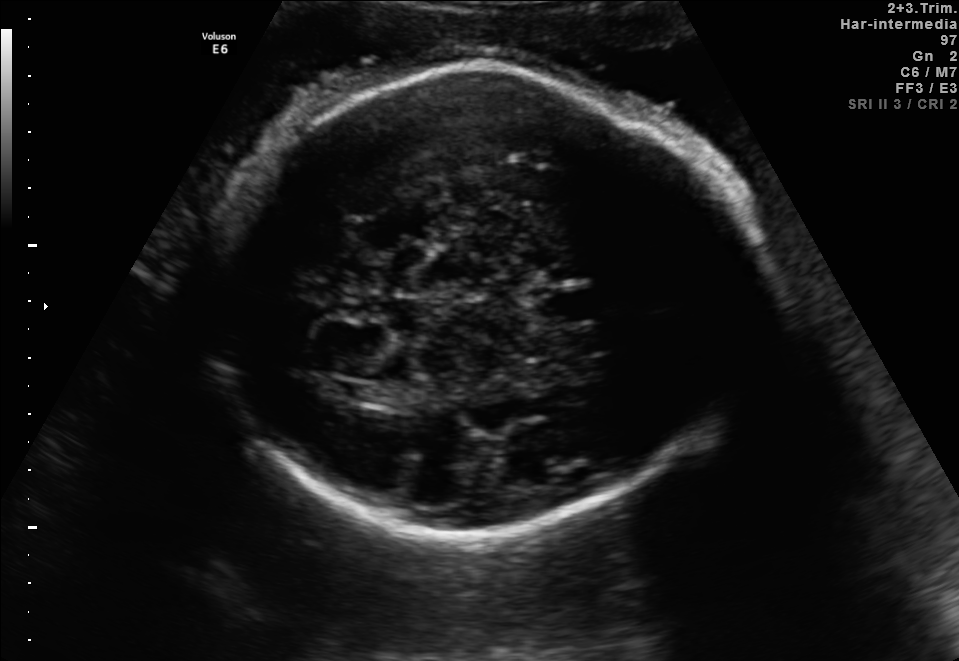
Fetal brain, trans-thalamic plane. Locate the cavum septum pellucidum.

CSP: [532,284,604,326]